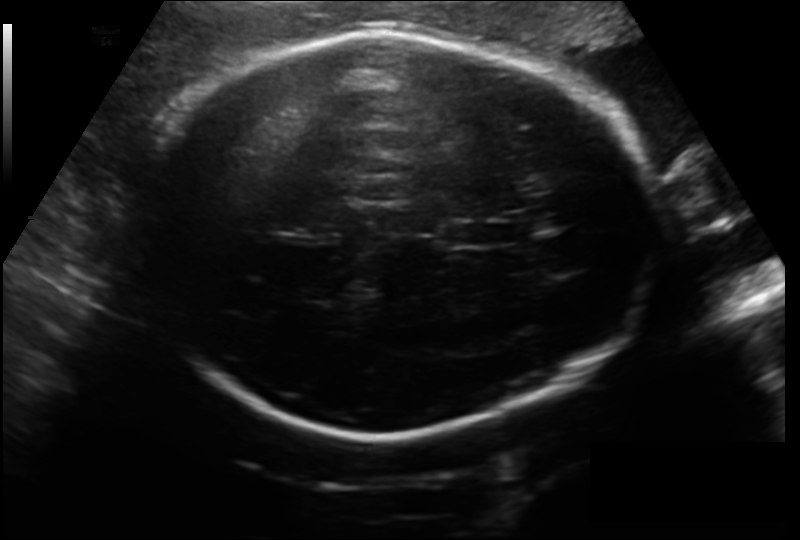
Measure the fetal head circumference shown in this ultrasound image. Image width: 158.8 mm.

Head circumference: 290.8 mm.